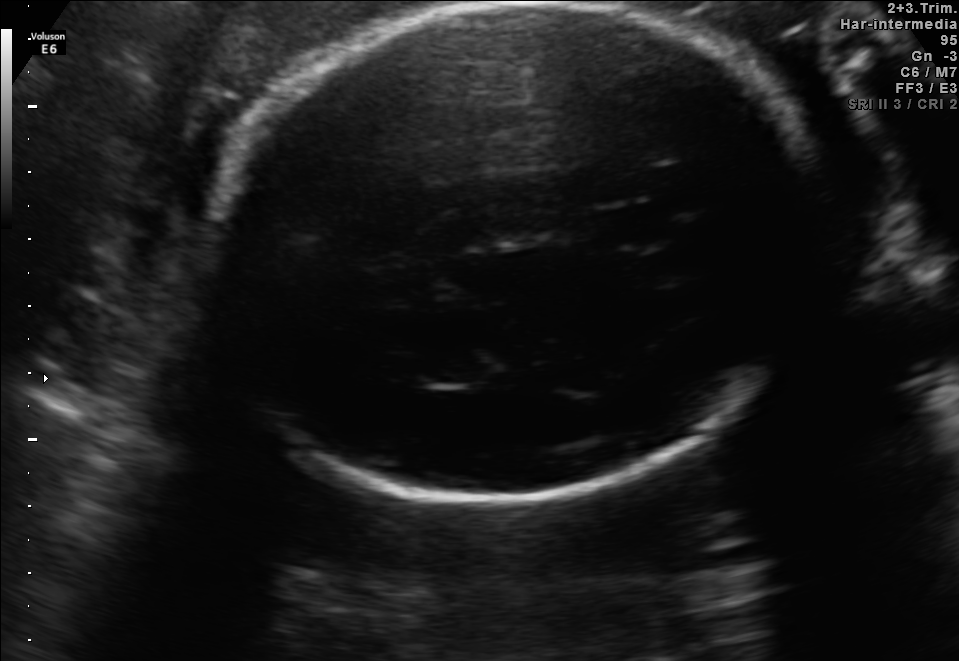
Fetal brain, trans-thalamic plane. Locate the fetal head and, if visible, the cavum septum pellucidum (CSP) and lateral ventricle (LV). Give bounding boxes as [x1,y1,x2,y2].

Head: [207,3,824,502]
CSP: [589,202,663,249]
Lateral ventricle: [407,349,483,384]